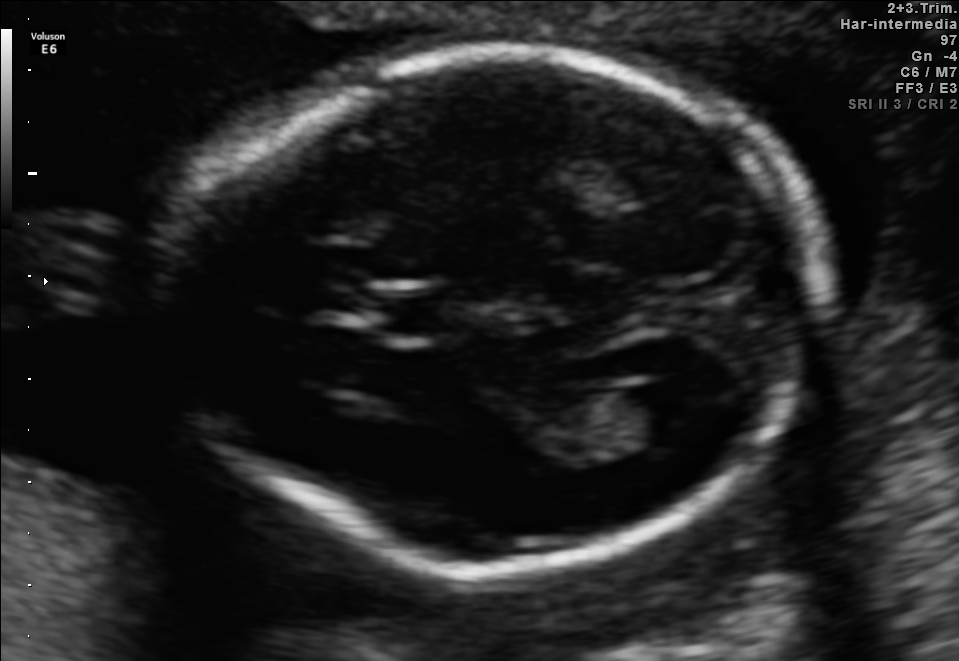
Fetal brain, trans-ventricular plane. Where is the cavum septum pellucidum?

CSP bounding box: [363,297,442,336]